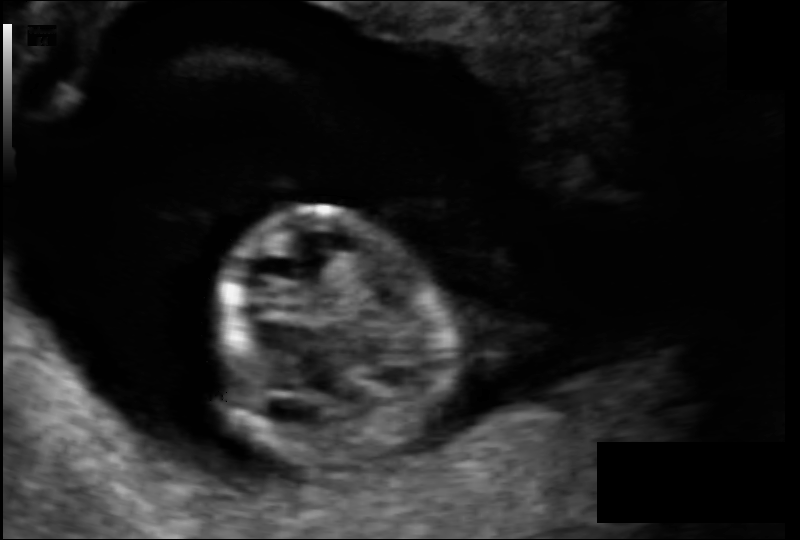
From this fetal ultrasound, estimate the head circumference (image width 78.9 mm).

Head circumference: 80.7 mm.